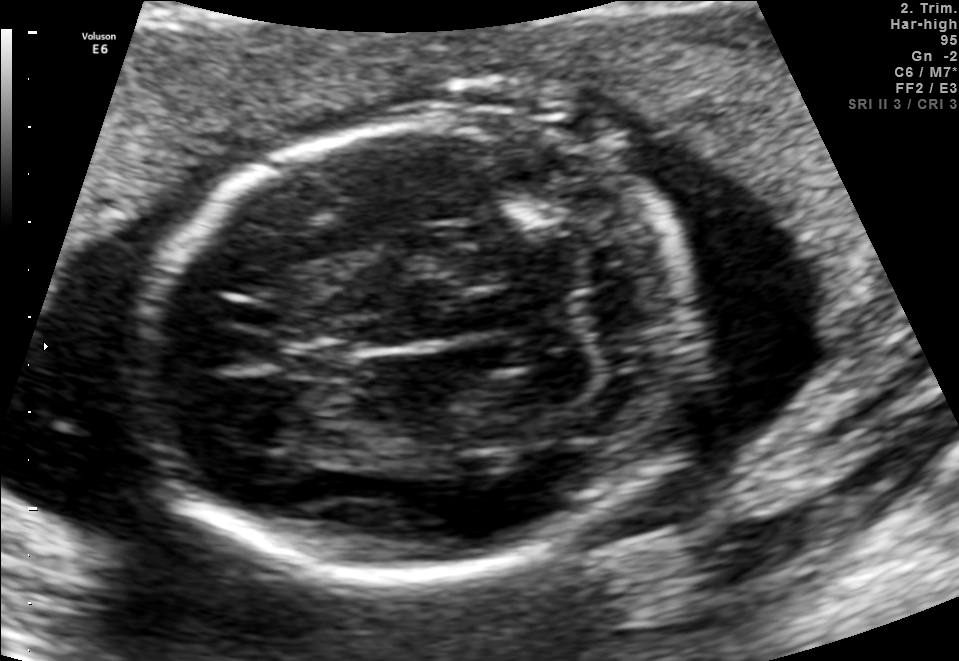
Fetal brain, trans-cerebellum plane. Locate the fetal head.

Head: [137,124,688,573]